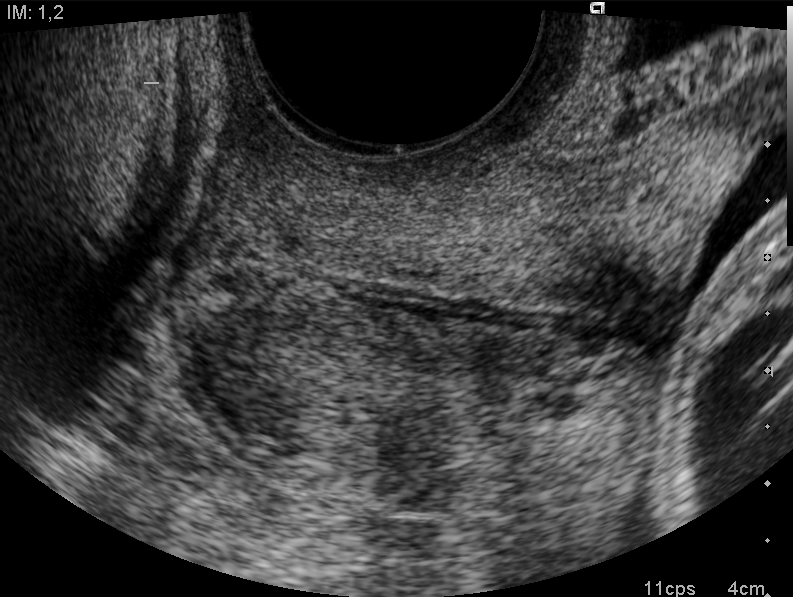
Which standard ultrasound plane is shown: fetal abdomen, fetal brain, fetal femur, fetal thorax, maternal cervix, or other? If it's fetal brain and one of the three standard brain planes (trans-thalamic, trans-cerebellum, trans-ventricular), name which.

Maternal cervix